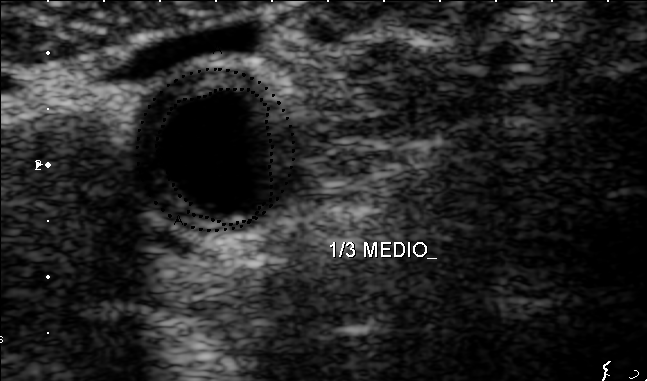
Identify the standard plane in this ultrasound image: fetal abdomen, fetal brain, fetal femur, fetal thorax, maternal cervix, or other. If it's fetal brain and one of the three standard brain planes (trans-thalamic, trans-cerebellum, trans-ventricular), name which.

Other